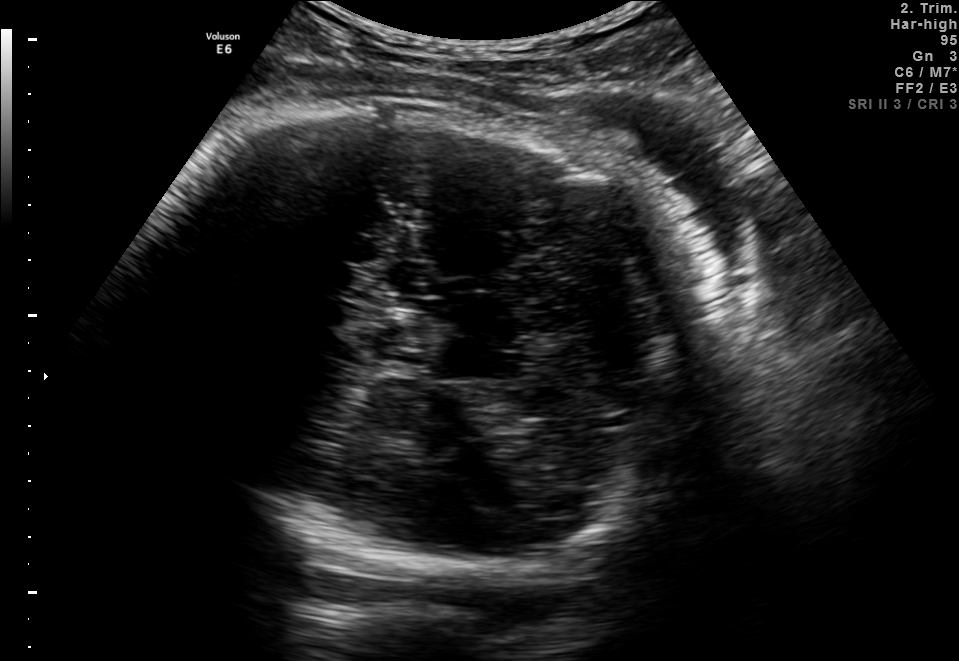
In this fetal brain, trans-thalamic plane, give bounding boxes for the head outline, cavum septum pellucidum (CSP), and lateral ventricle (LV), where visible.

Head: [131,105,686,570]